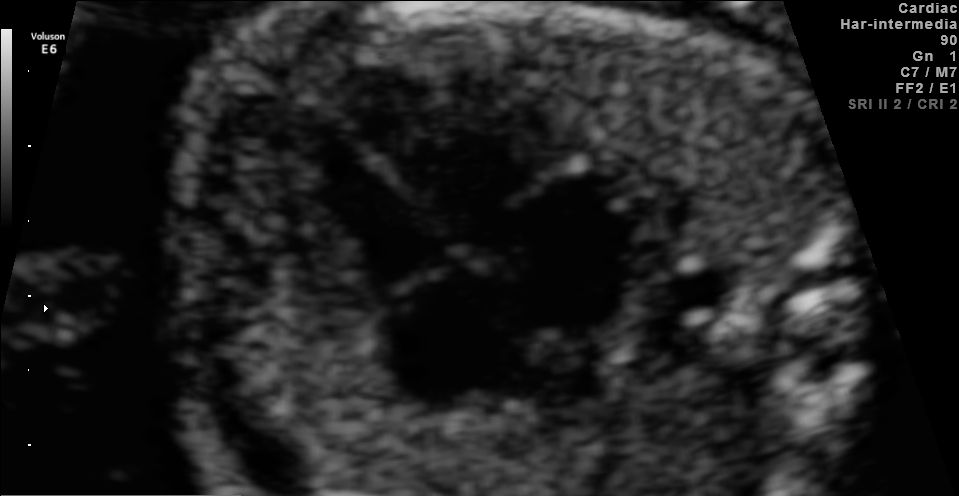
Identify the standard plane in this ultrasound image: fetal abdomen, fetal brain, fetal femur, fetal thorax, maternal cervix, or other. If it's fetal brain and one of the three standard brain planes (trans-thalamic, trans-cerebellum, trans-ventricular), name which.

Fetal thorax